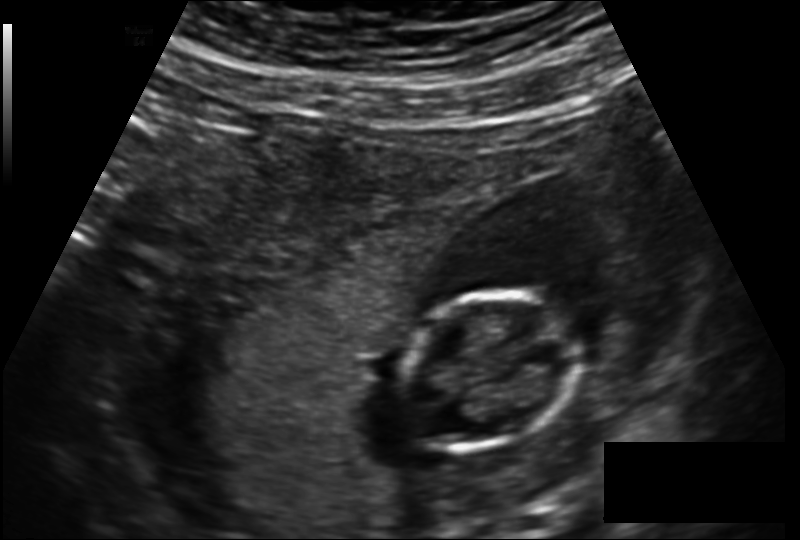
Fetal head ultrasound. Image width: 128.2 mm. Locate the fetal head and, if visible, the cavum septum pellucidum (CSP) and lateral ventricle (LV). Give bounding boxes as [x1,y1,x2,y2].

Head: [395,291,578,452]